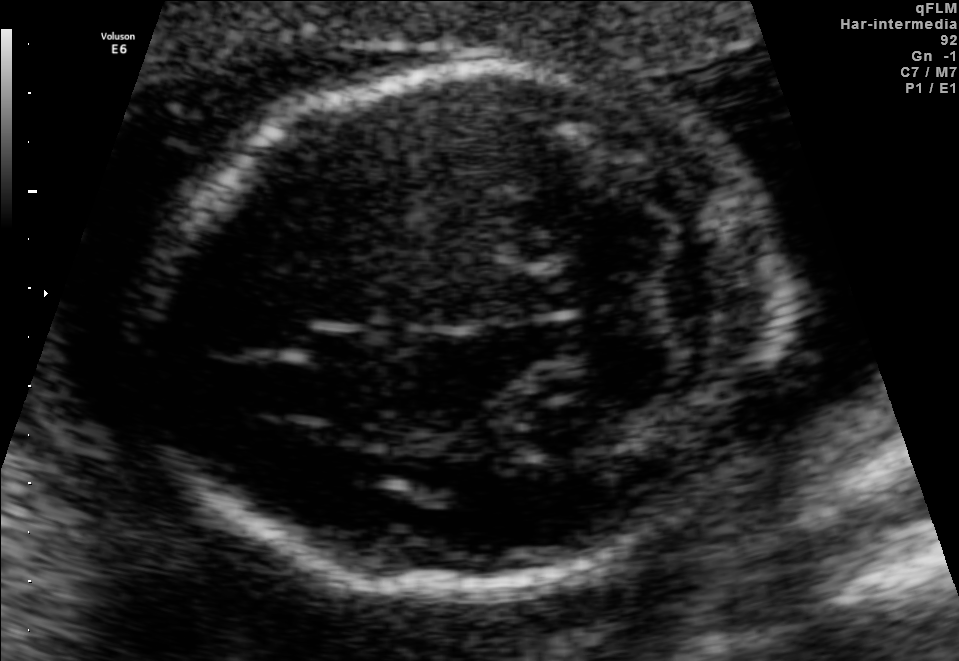
Fetal brain, trans-cerebellum plane. Where is the fetal head?

Head bounding box: [140,66,781,585]